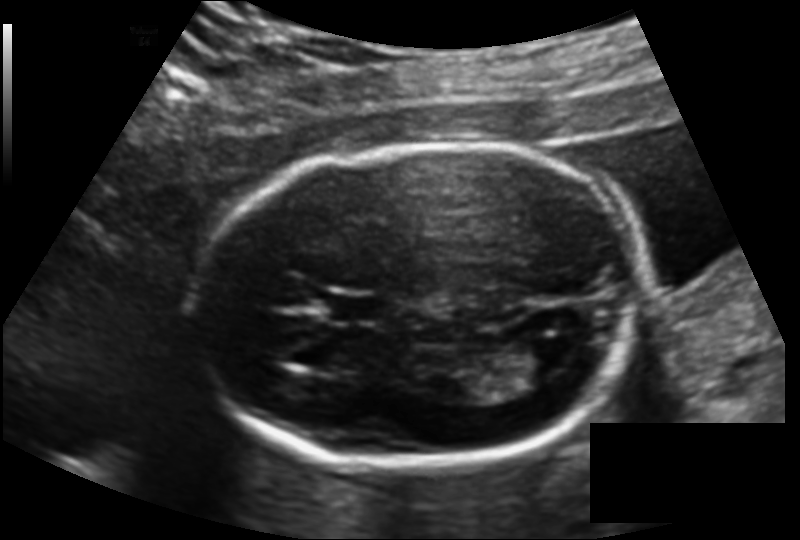
Fetal head ultrasound. Image width: 109.3 mm. Locate the fetal head and, if visible, the cavum septum pellucidum (CSP) and lateral ventricle (LV). Give bounding boxes as [x1,y1,x2,y2].

Head: [188,145,644,466]
CSP: [327,296,381,323]
Lateral ventricle: [510,322,585,387]